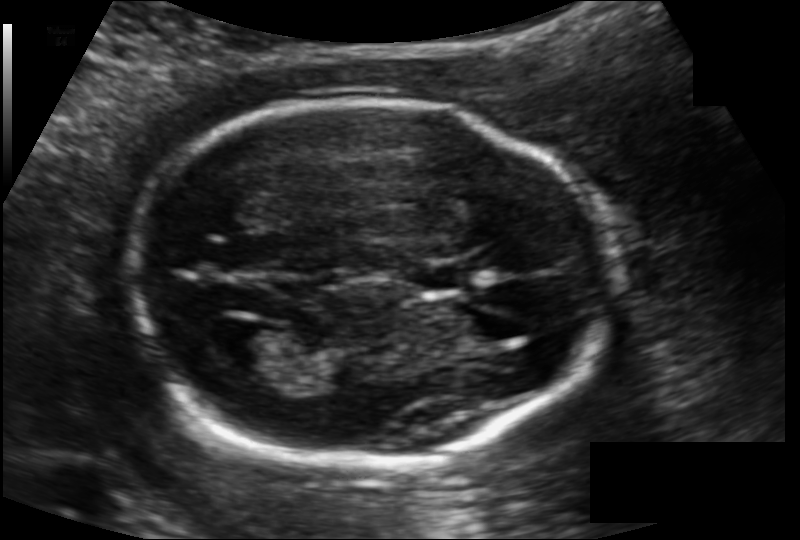
Fetal head ultrasound. Image width: 96.5 mm. Locate the cavum septum pellucidum.

CSP: [416,261,468,292]